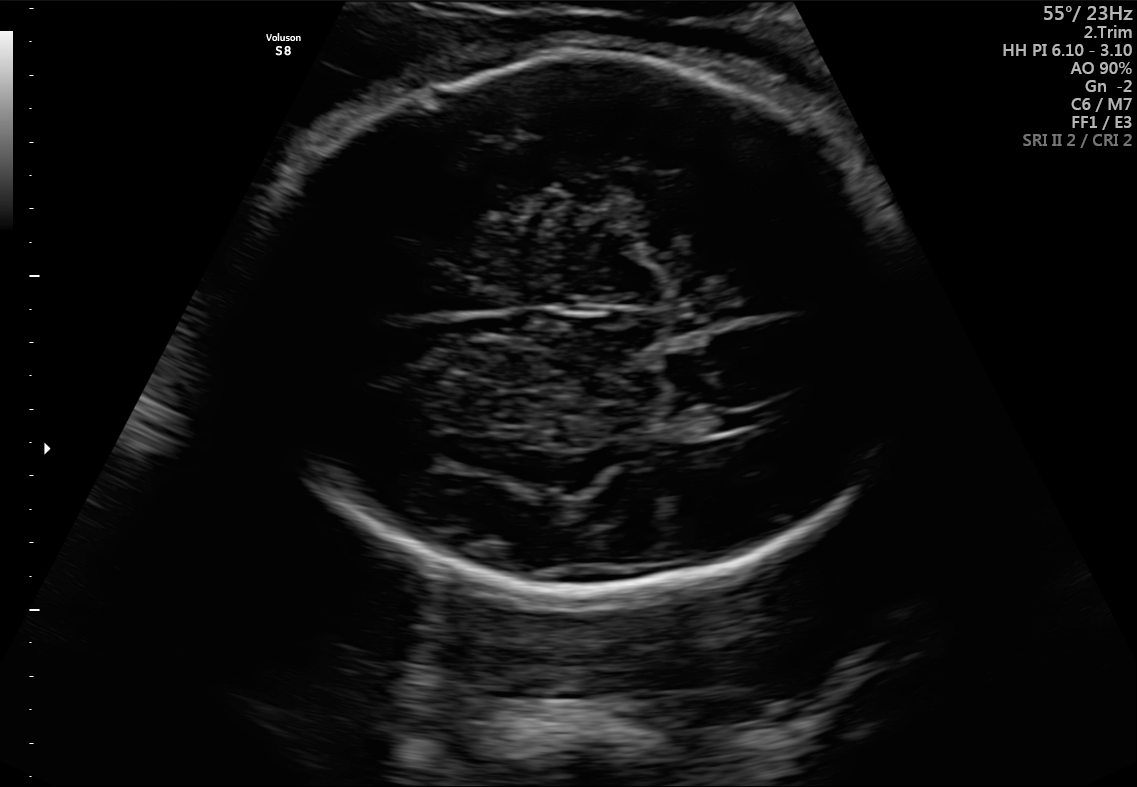
In this fetal brain, trans-ventricular plane, give the bounding box of the fetal head.

[251,48,916,599]